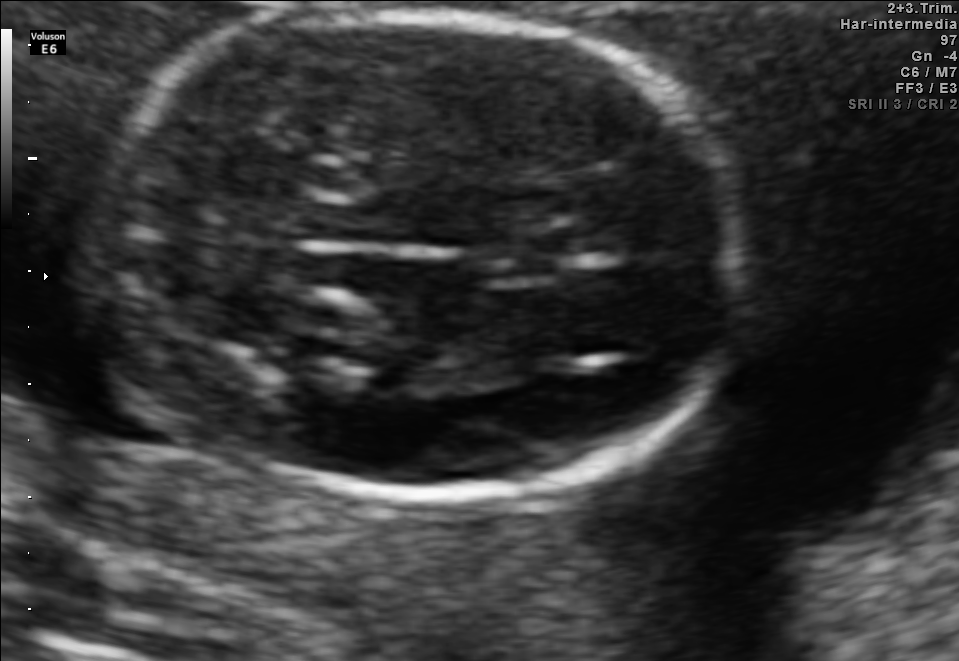
Fetal brain, trans-thalamic plane. Give [x1,y1,x2,y2] bounding boxes for each visible structure among: fetal head, CSP, LV.

Head: [99,13,748,496]
CSP: [532,223,616,258]
Lateral ventricle: [246,293,382,365]